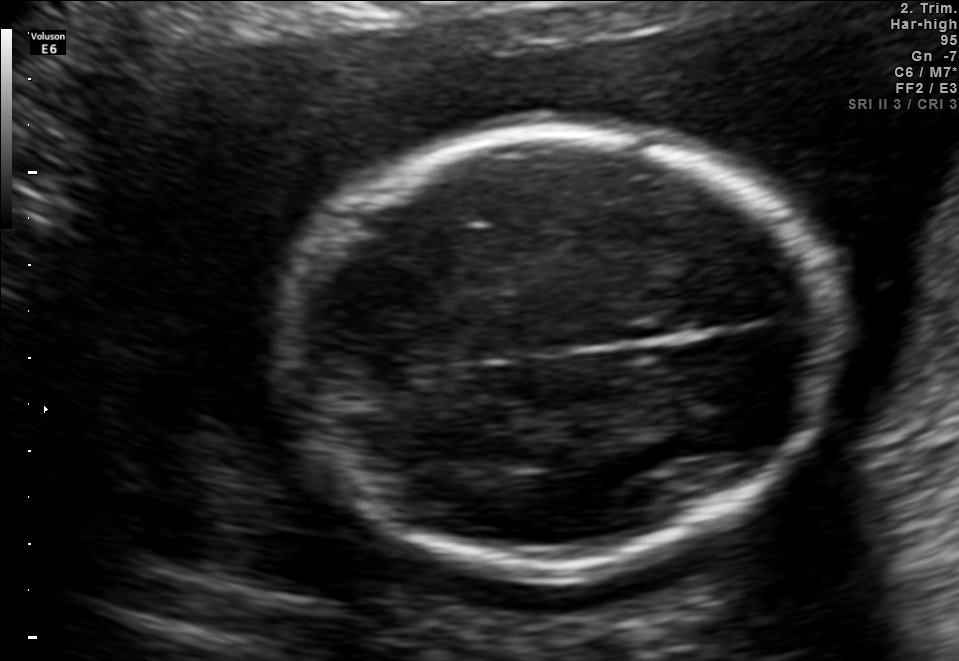
Fetal brain, trans-thalamic plane. Where is the fetal head?

Head bounding box: [285,131,826,572]